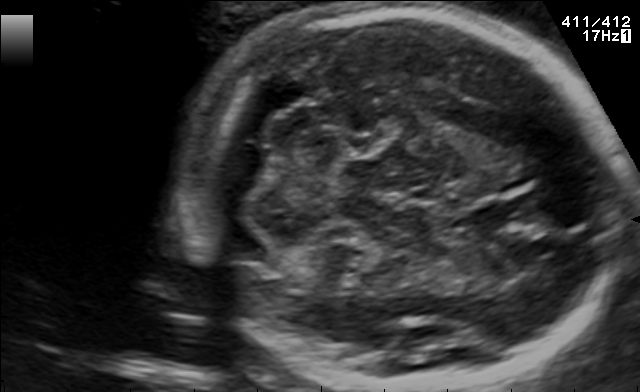
Fetal brain, trans-cerebellum plane. Where is the cavum septum pellucidum?

CSP bounding box: [454,195,522,244]